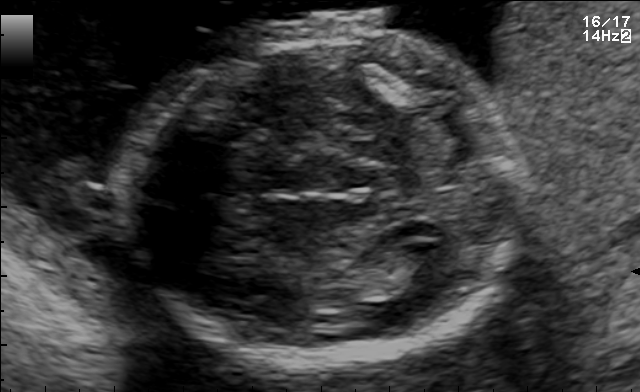
In this fetal brain, trans-thalamic plane, give the bounding box of the fetal head.

[121,23,519,361]